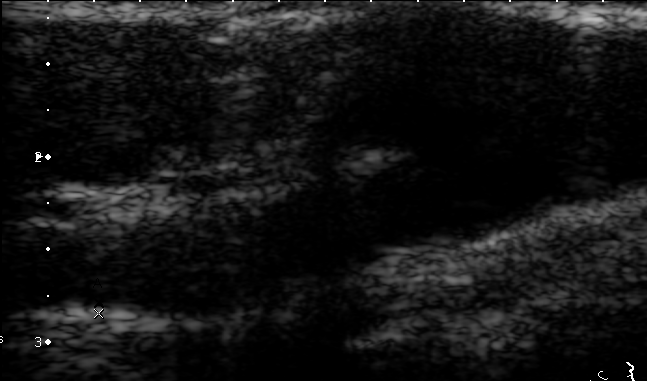
Which standard ultrasound plane is shown: fetal abdomen, fetal brain, fetal femur, fetal thorax, maternal cervix, or other? If it's fetal brain and one of the three standard brain planes (trans-thalamic, trans-cerebellum, trans-ventricular), name which.

Other